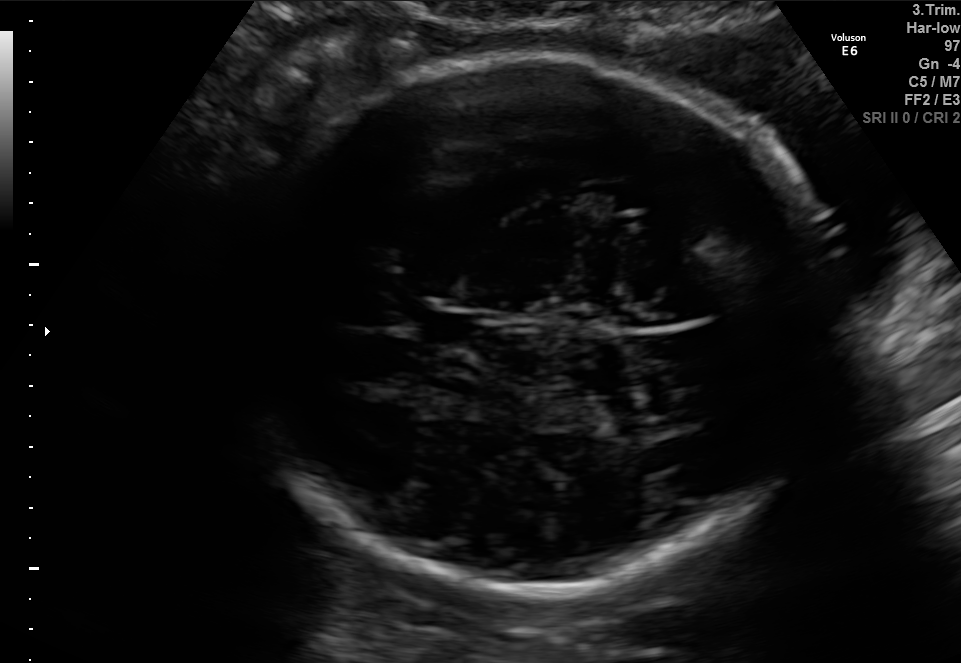
Fetal brain, trans-thalamic plane. Where is the fetal head?

Head bounding box: [223,60,828,591]